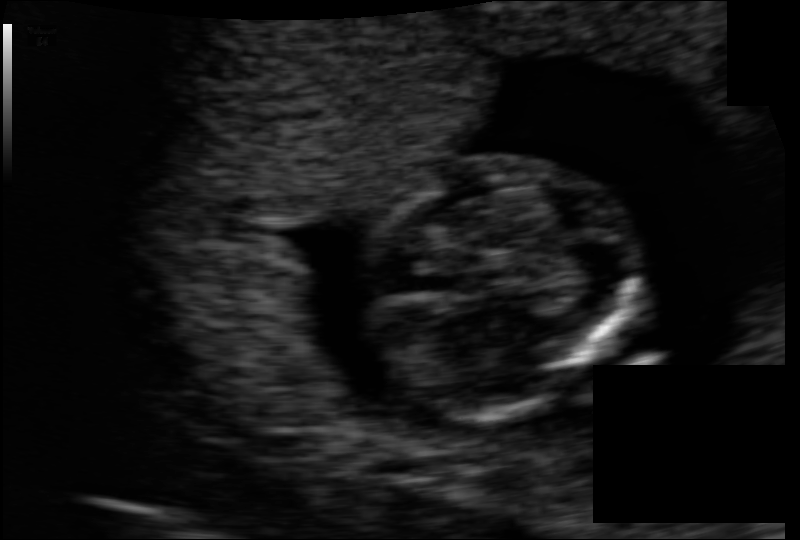
Fetal head ultrasound. Image width: 66.6 mm. Locate the fetal head and, if visible, the cavum septum pellucidum (CSP) and lateral ventricle (LV). Give bounding boxes as [x1,y1,x2,y2].

Head: [361,153,629,415]